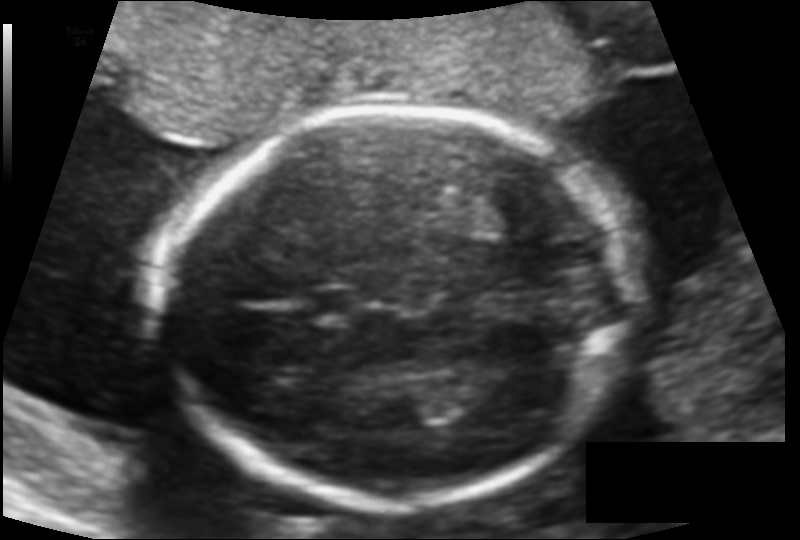
Fetal head ultrasound. Image width: 97.0 mm. Give [x1,y1,x2,y2] bounding boxes for each visible structure among: fetal head, CSP, LV.

Head: [162,106,631,507]
CSP: [307,285,363,324]